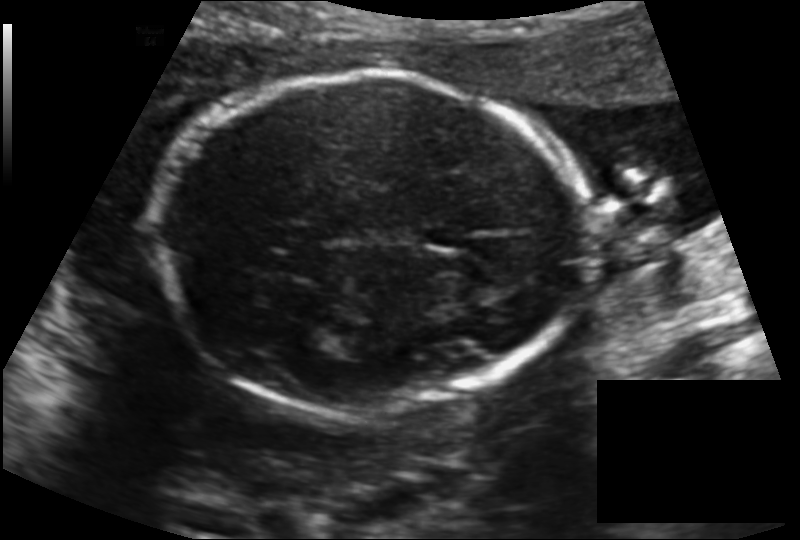
In this fetal head ultrasound, give bounding boxes for the head outline, cavum septum pellucidum (CSP), and lateral ventricle (LV), where visible. Image width: 116.2 mm.

Head: [156,72,592,416]
CSP: [422,222,469,251]